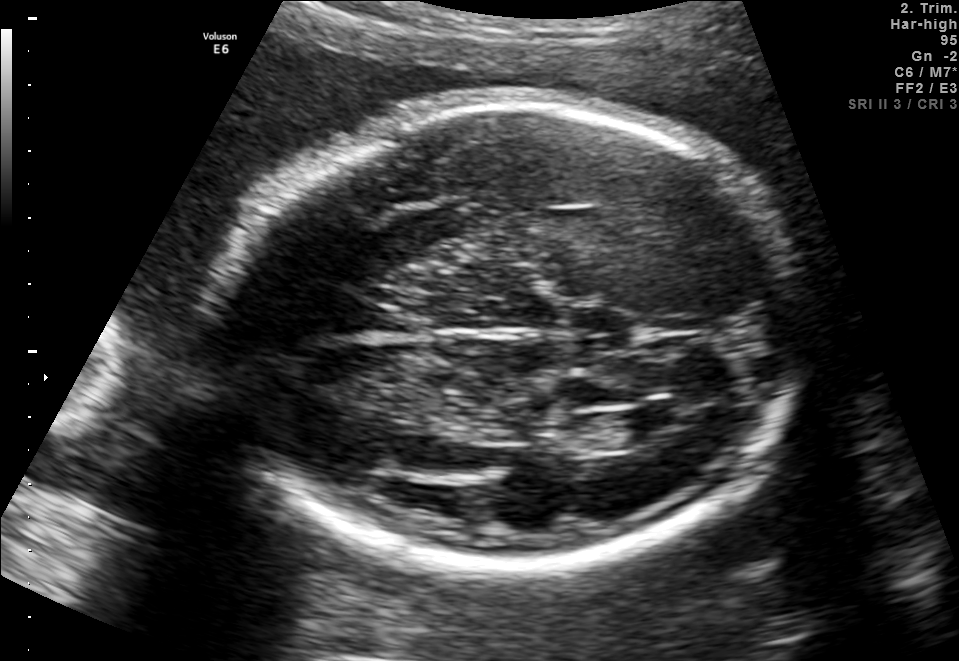
In this fetal brain, trans-ventricular plane, give bounding boxes for the head outline, cavum septum pellucidum (CSP), and lateral ventricle (LV), where visible.

Head: [203,100,820,573]
Lateral ventricle: [613,398,683,447]